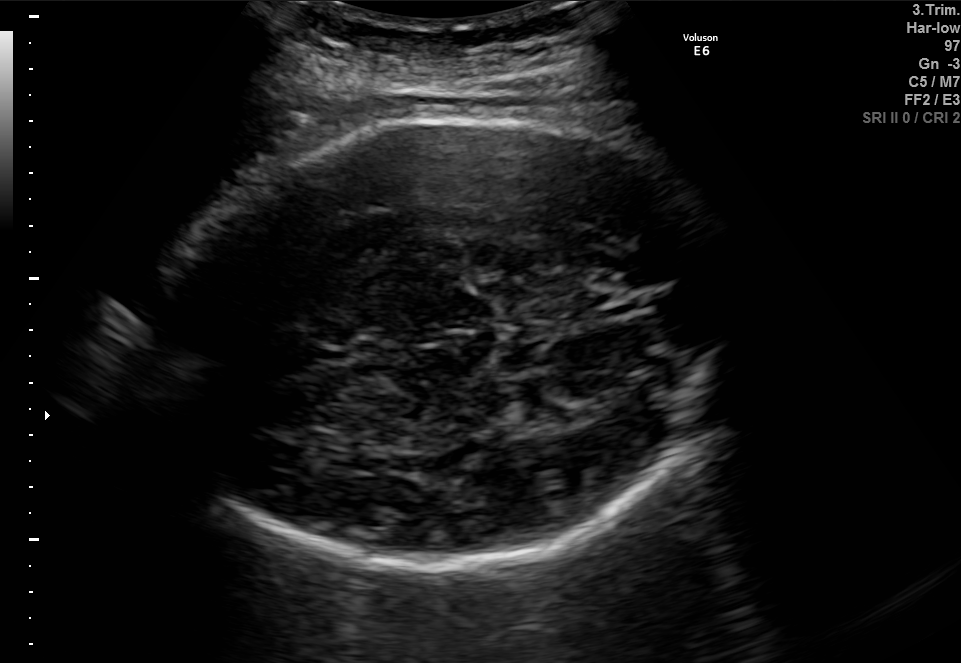
Fetal brain, trans-thalamic plane. Where is the fetal head?

Head bounding box: [147,111,734,564]